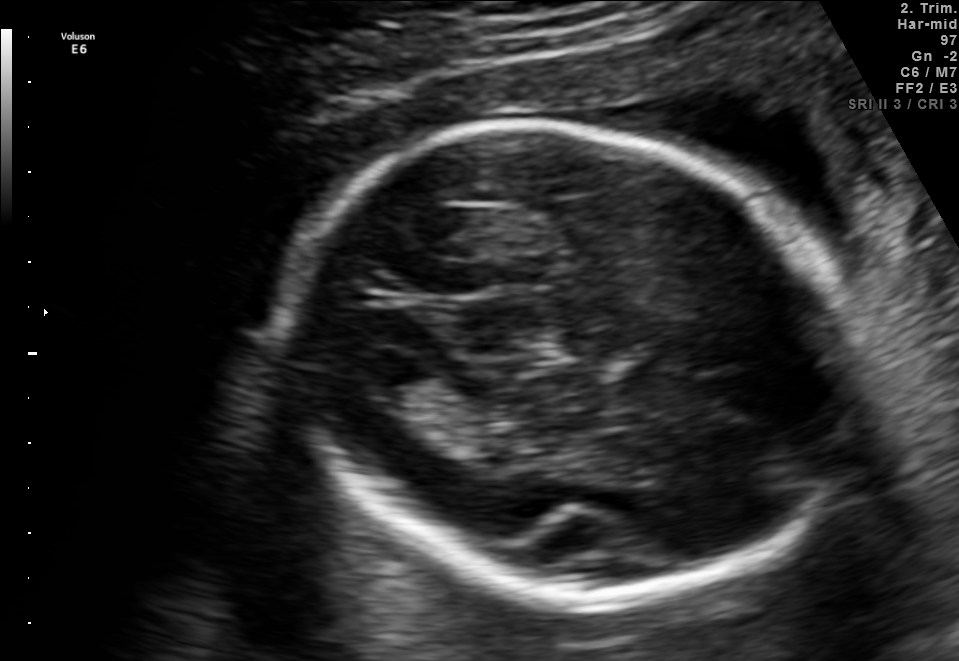
Fetal brain, trans-thalamic plane. Where is the lateral ventricle?

Lateral ventricle bounding box: [345,324,437,414]